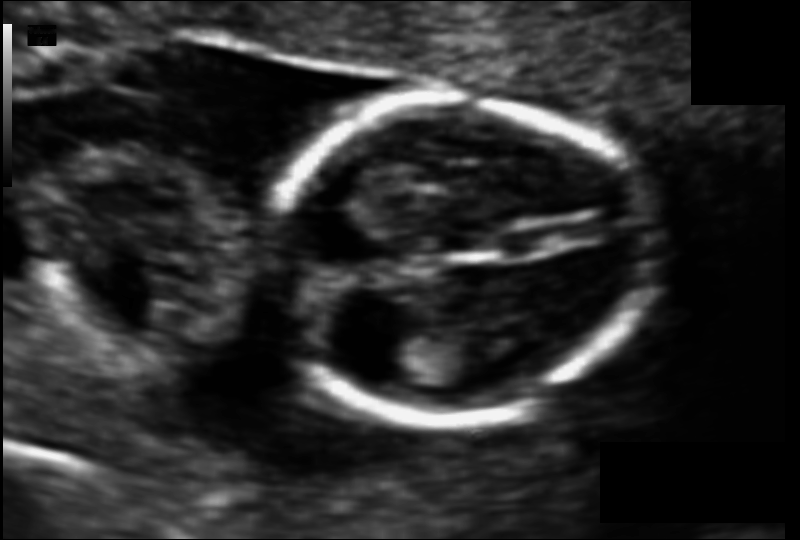
Fetal head ultrasound. Image width: 66.6 mm. Locate the cavum septum pellucidum.

CSP: [497,224,560,263]